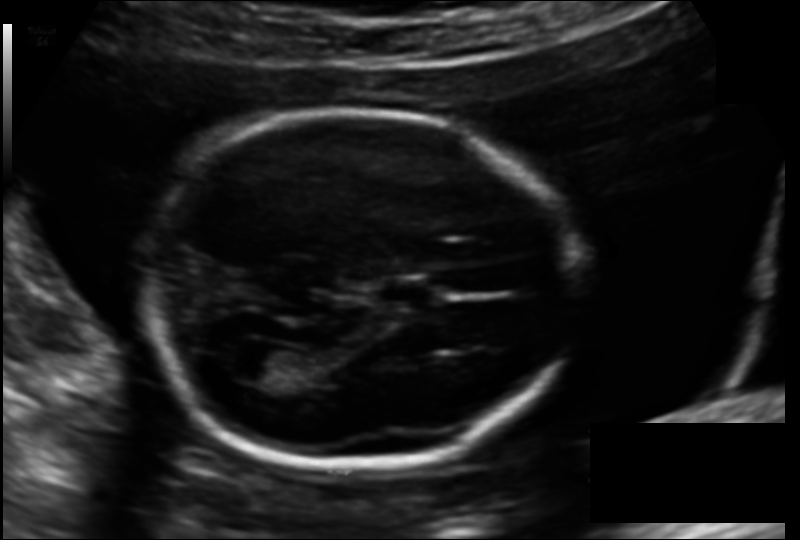
In this fetal head ultrasound, give bounding boxes for the head outline, cavum septum pellucidum (CSP), and lateral ventricle (LV), where visible. Image width: 109.9 mm.

Head: [153,114,569,477]
CSP: [378,277,437,304]
Lateral ventricle: [234,349,284,381]